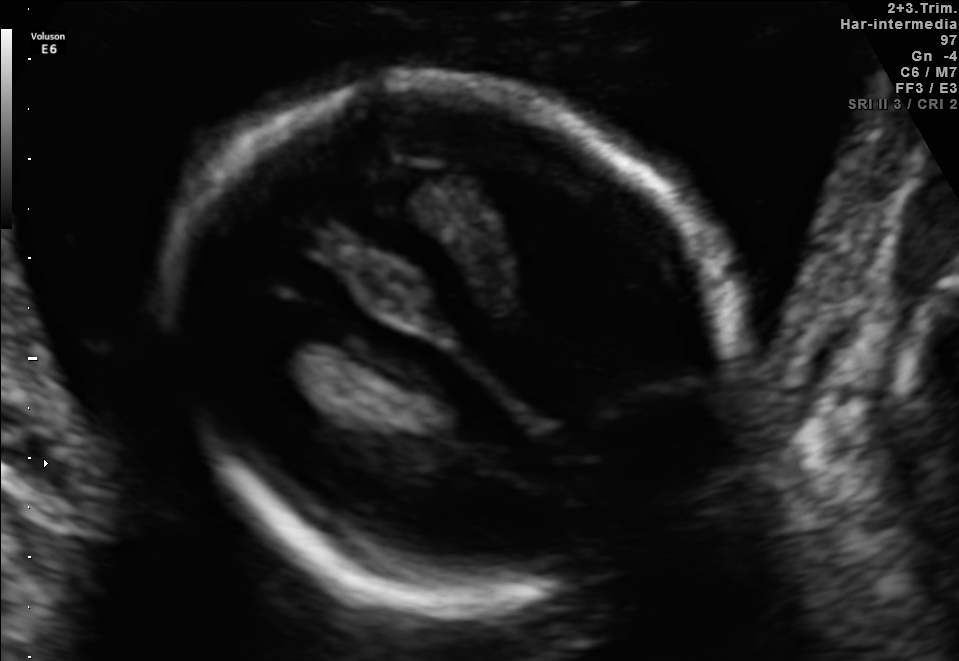
This is a 2D ultrasound frame. Does it show fetal abdomen, fetal brain, fetal femur, fetal thorax, maternal cervix, or other? If it's fetal brain and one of the three standard brain planes (trans-thalamic, trans-cerebellum, trans-ventricular), name which.

Fetal brain